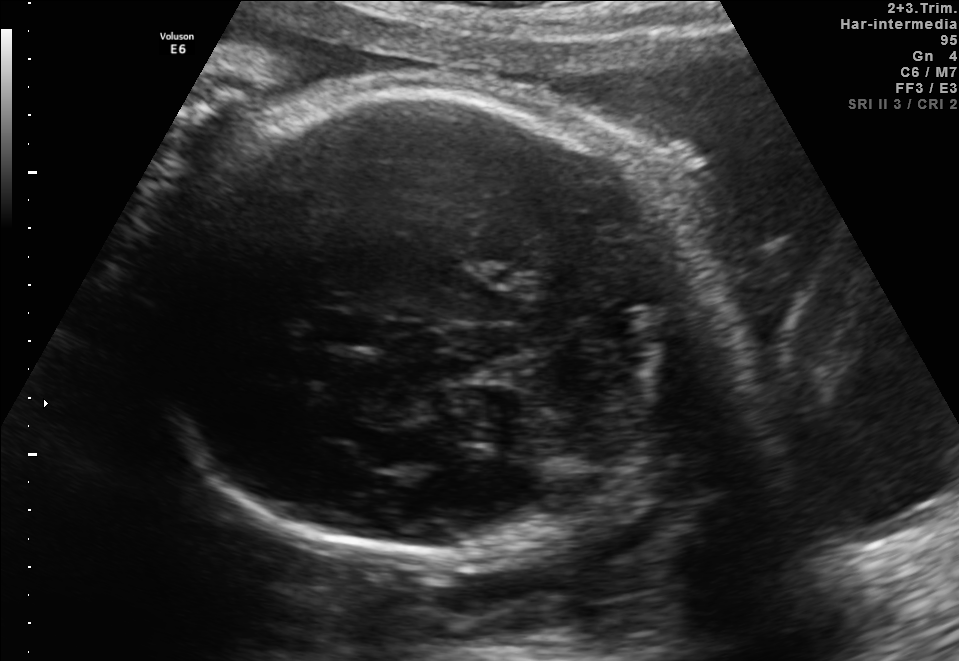
Fetal brain, trans-thalamic plane. Where is the cavum septum pellucidum?

CSP bounding box: [310,308,385,349]